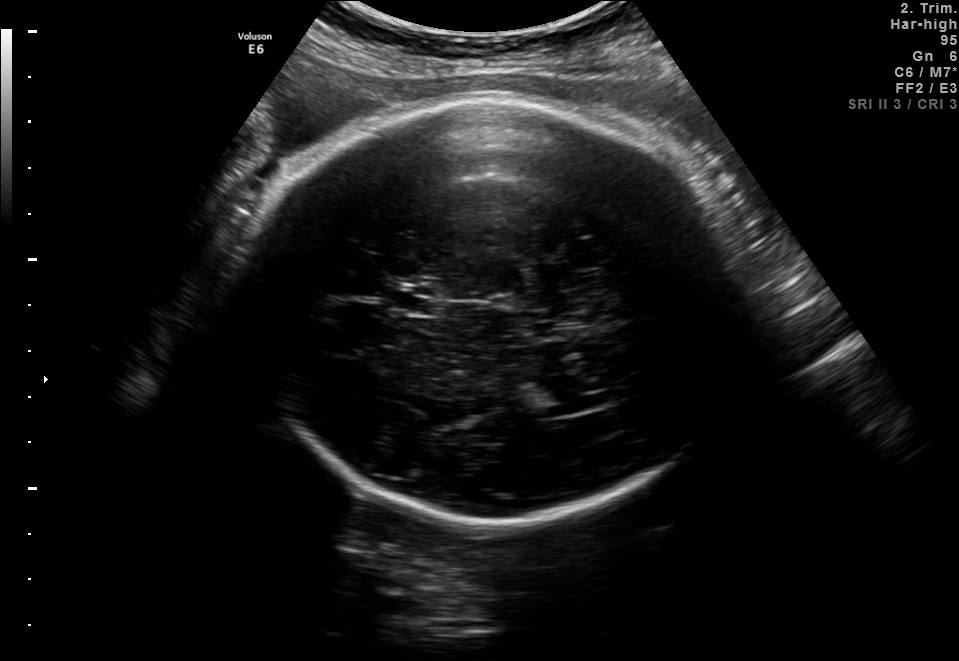
In this fetal brain, trans-ventricular plane, give the bounding box of the cavum septum pellucidum.

[381,287,442,314]